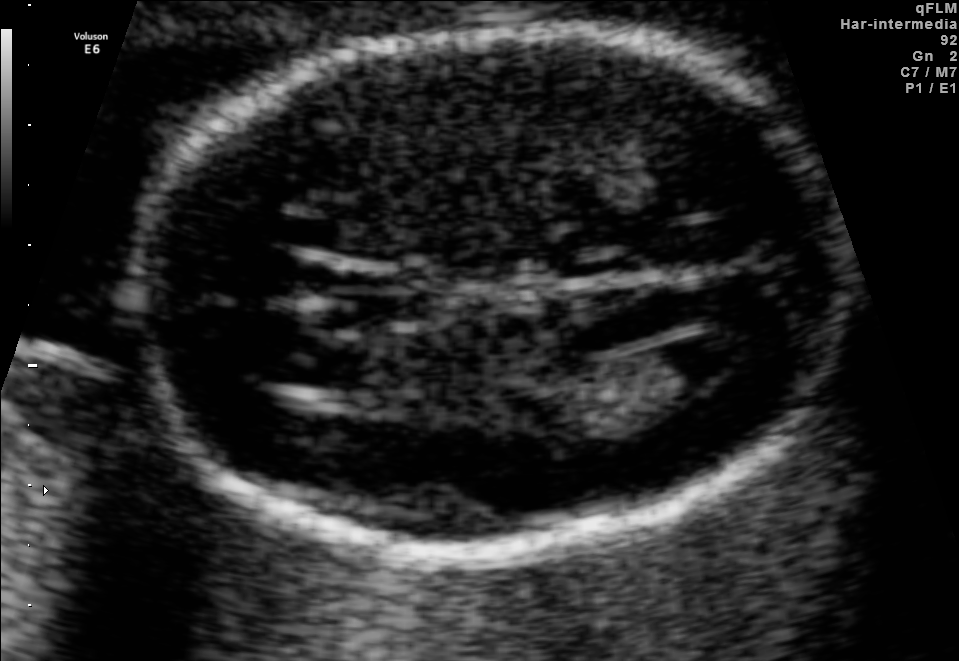
In this fetal brain, trans-ventricular plane, give the bounding box of the cavum septum pellucidum.

[314,272,442,324]